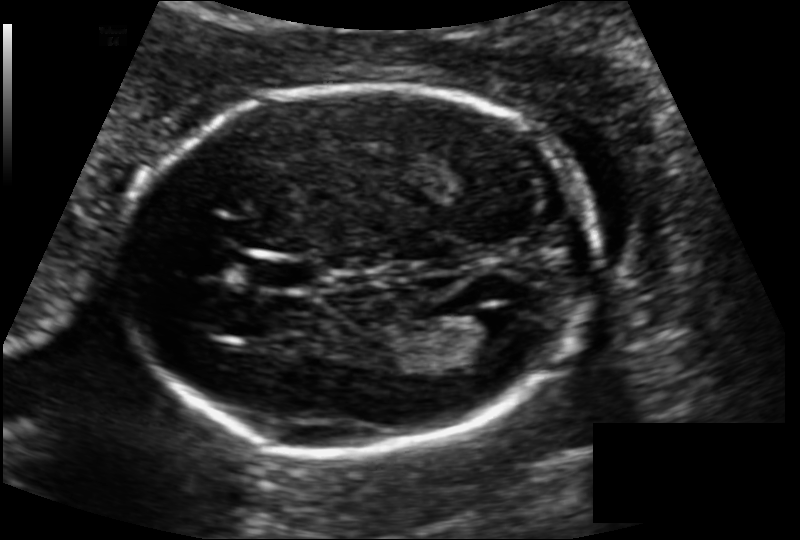
From this fetal ultrasound, estimate the head circumference (image width 99.0 mm).

Head circumference: 170.1 mm.